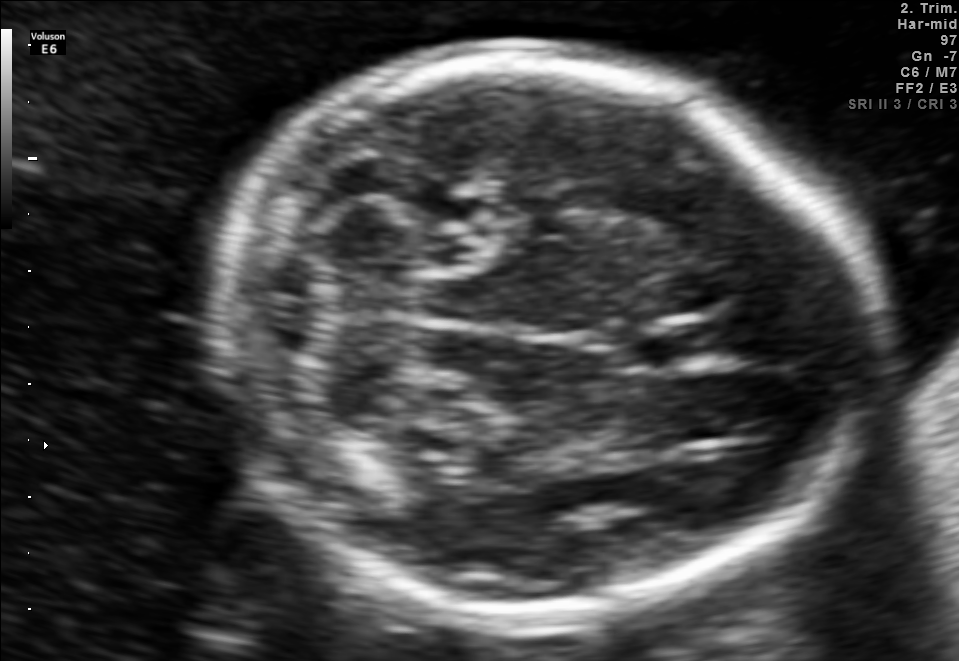
In this fetal brain, trans-cerebellum plane, give bounding boxes for the head outline, cavum septum pellucidum (CSP), and lateral ventricle (LV), where visible.

Head: [214,59,867,618]
CSP: [621,310,732,374]